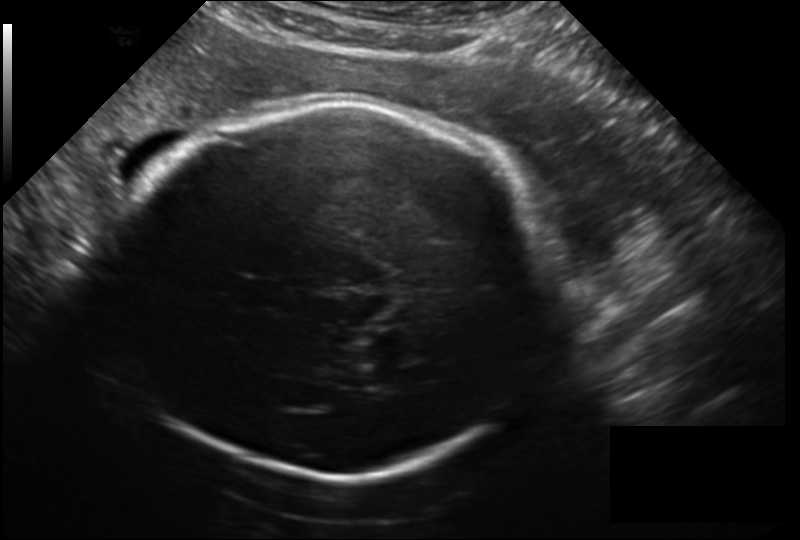
In this fetal head ultrasound, give bounding boxes for the head outline, cavum septum pellucidum (CSP), and lateral ventricle (LV), where visible. Image width: 167.3 mm.

Head: [116,101,546,475]